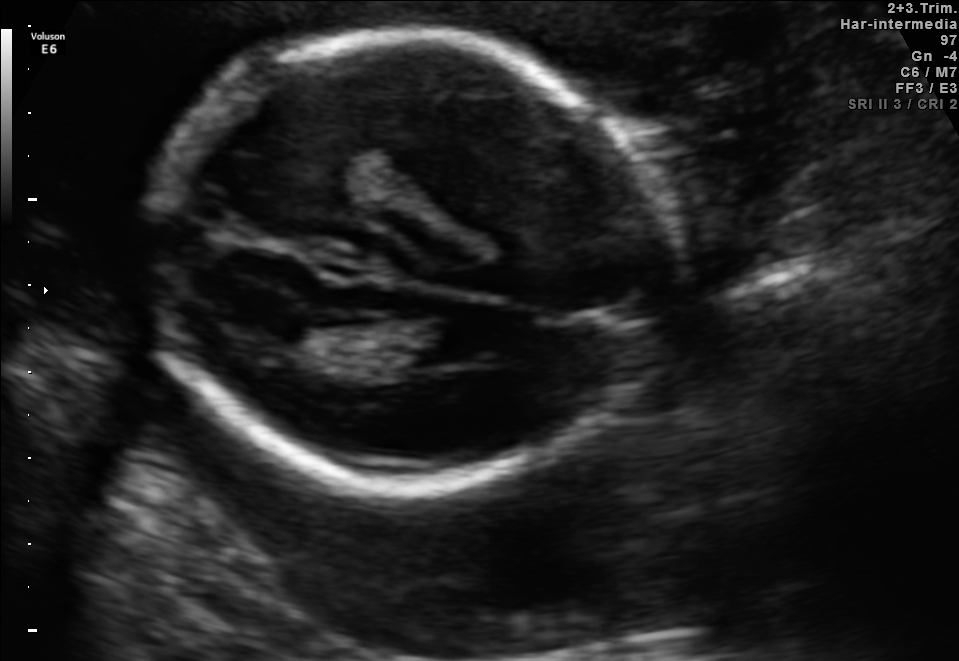
Fetal brain, trans-ventricular plane. Locate the fetal head.

Head: [134,24,679,501]